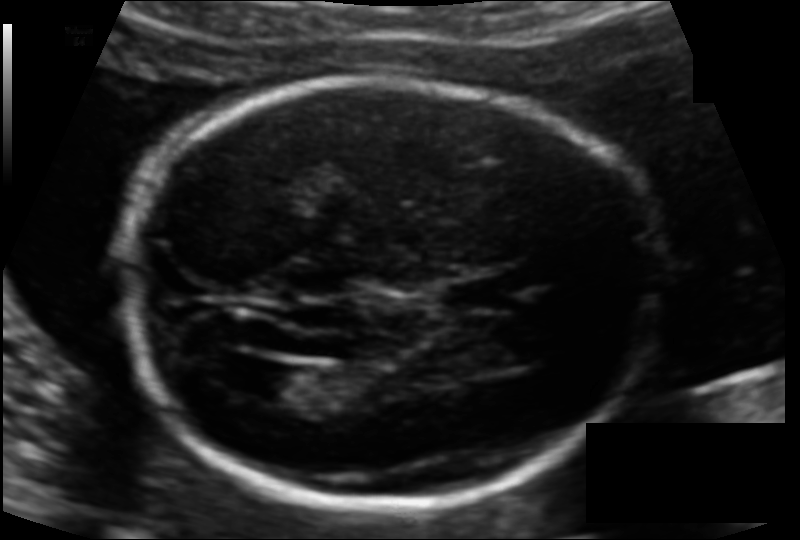
Fetal head ultrasound. Image width: 90.3 mm. Locate the fetal head.

Head: [121,80,662,506]